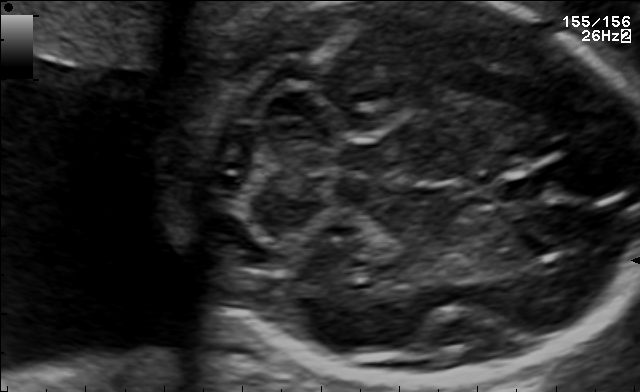
In this fetal brain, trans-cerebellum plane, give the bounding box of the fetal head.

[180,2,639,381]